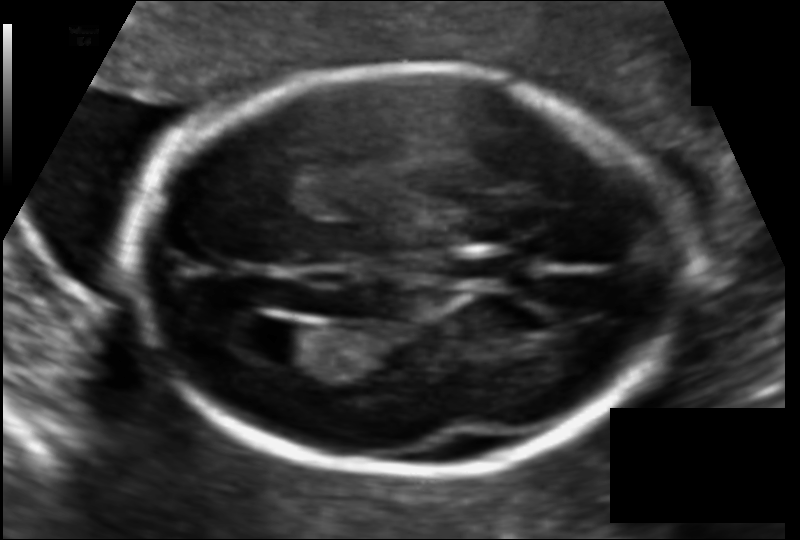
In this fetal head ultrasound, give bounding boxes for the head outline, cavum septum pellucidum (CSP), and lateral ventricle (LV), where visible. Image width: 89.2 mm.

Head: [131,65,676,471]
CSP: [450,252,517,284]
Lateral ventricle: [248,316,323,371]